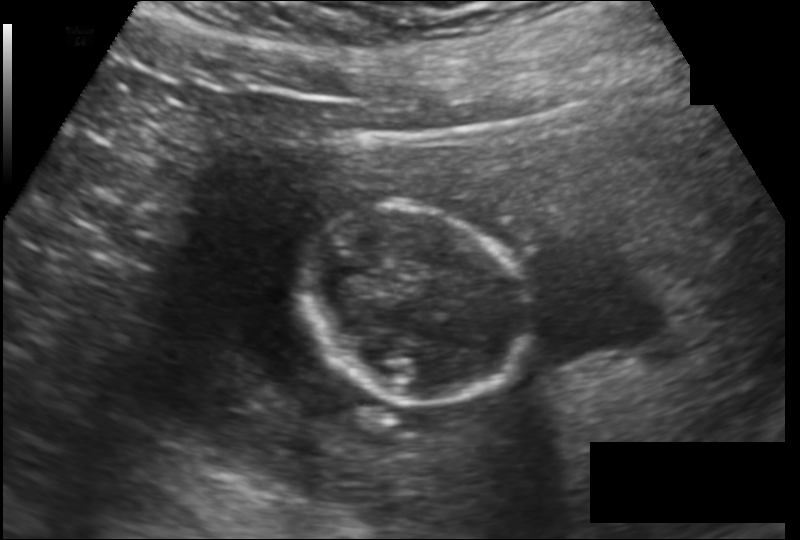
In this fetal head ultrasound, give bounding boxes for the head outline, cavum septum pellucidum (CSP), and lateral ventricle (LV), where visible. Image width: 119.2 mm.

Head: [299,203,527,405]